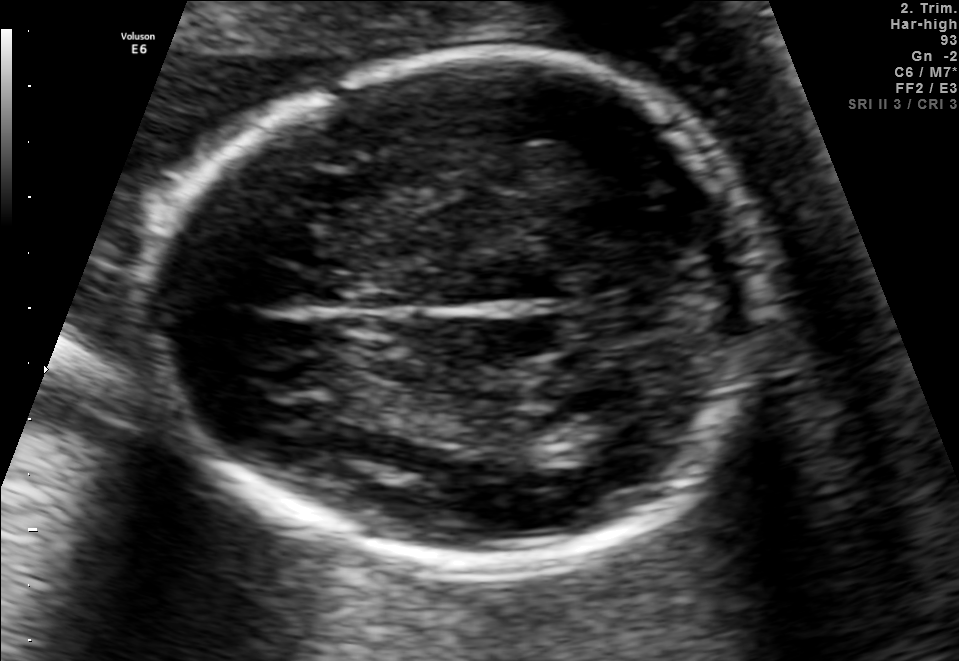
Fetal brain, trans-thalamic plane. Locate the fetal head and, if visible, the cavum septum pellucidum (CSP) and lateral ventricle (LV). Give bounding boxes as [x1,y1,x2,y2].

Head: [153,57,768,570]